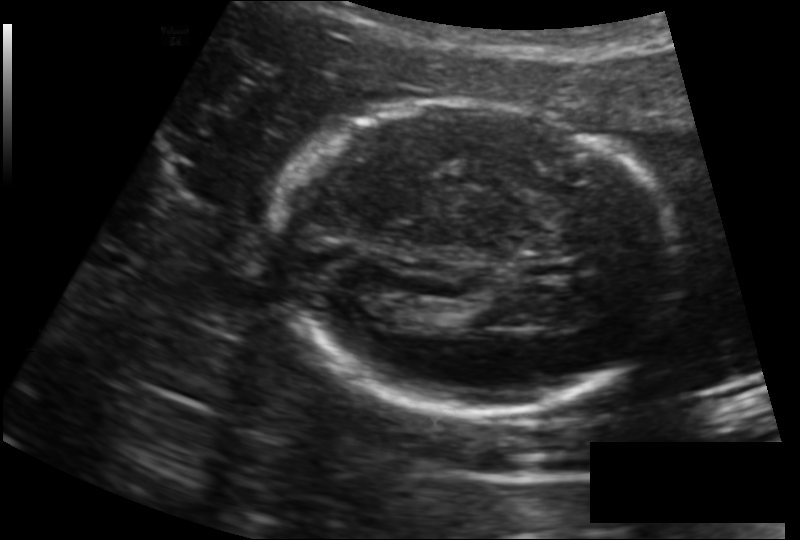
Estimate the fetal head circumference from this 2D ultrasound.

Head circumference: 183.8 mm (image width 125.2 mm).